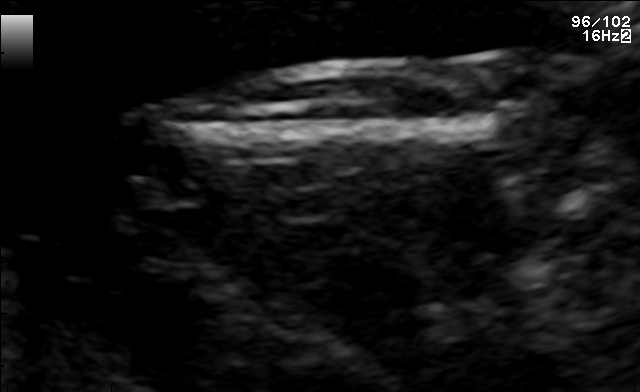
Identify the standard plane in this ultrasound image: fetal abdomen, fetal brain, fetal femur, fetal thorax, maternal cervix, or other. If it's fetal brain and one of the three standard brain planes (trans-thalamic, trans-cerebellum, trans-ventricular), name which.

Other